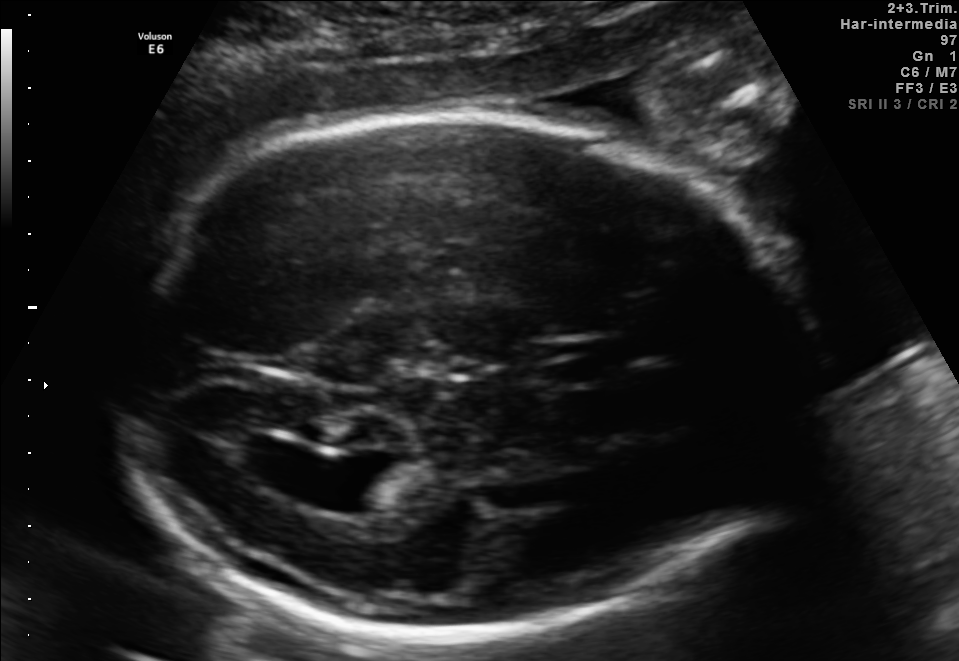
Fetal brain, trans-ventricular plane. Locate the fetal head.

Head: [85,107,826,646]